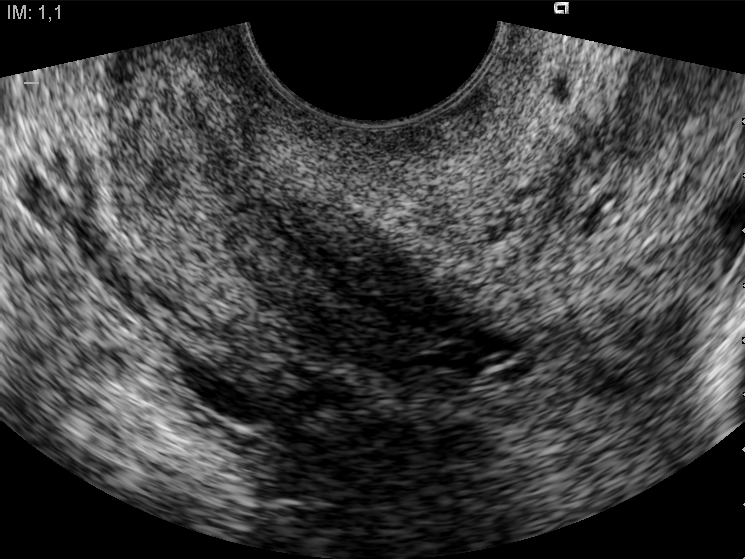
Which standard ultrasound plane is shown: fetal abdomen, fetal brain, fetal femur, fetal thorax, maternal cervix, or other? If it's fetal brain and one of the three standard brain planes (trans-thalamic, trans-cerebellum, trans-ventricular), name which.

Maternal cervix